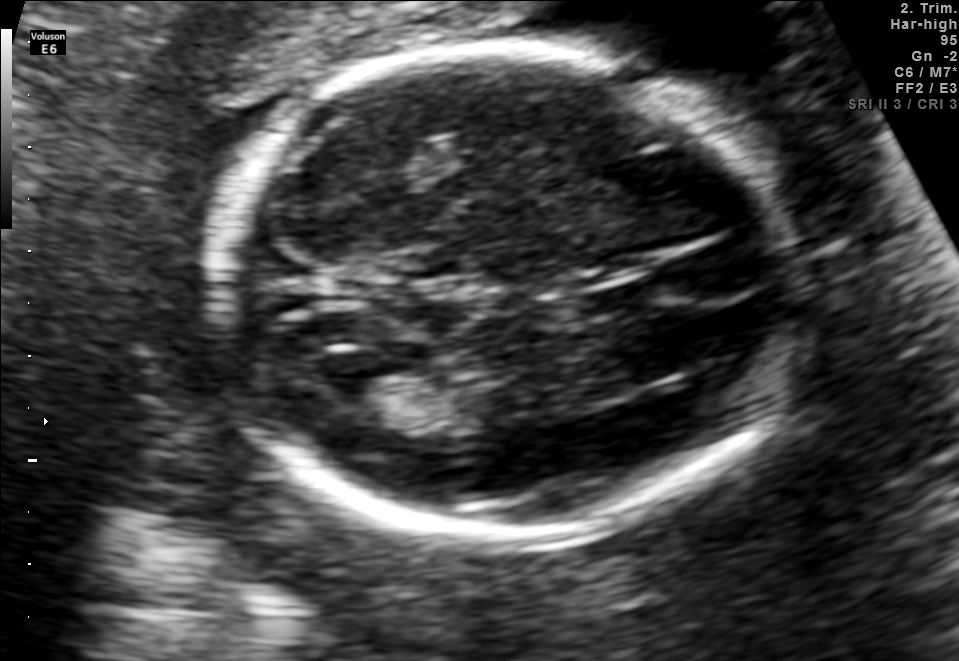
This is a 2D ultrasound frame. Does it show fetal abdomen, fetal brain, fetal femur, fetal thorax, maternal cervix, or other? If it's fetal brain and one of the three standard brain planes (trans-thalamic, trans-cerebellum, trans-ventricular), name which.

Fetal brain (trans-ventricular plane)